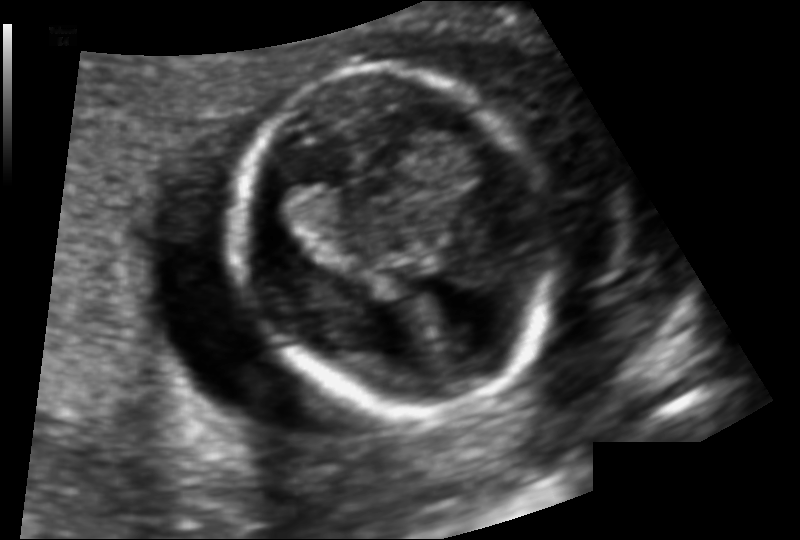
What is the fetal head circumference? Image width is 85.7 mm.

116.6 mm